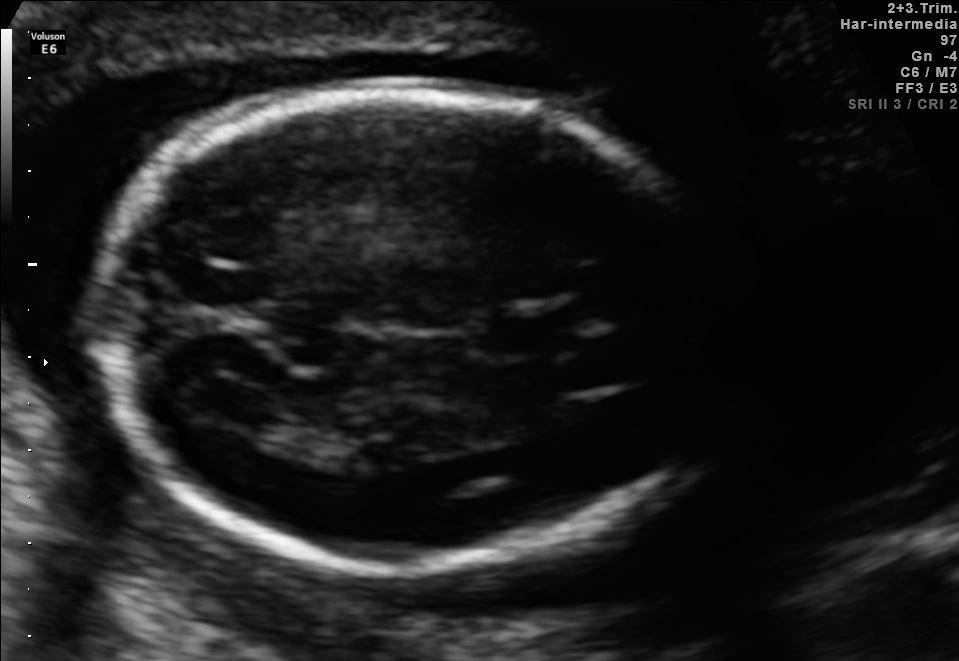
Fetal brain, trans-ventricular plane. Where is the cavum septum pellucidum?

CSP bounding box: [487,317,565,351]